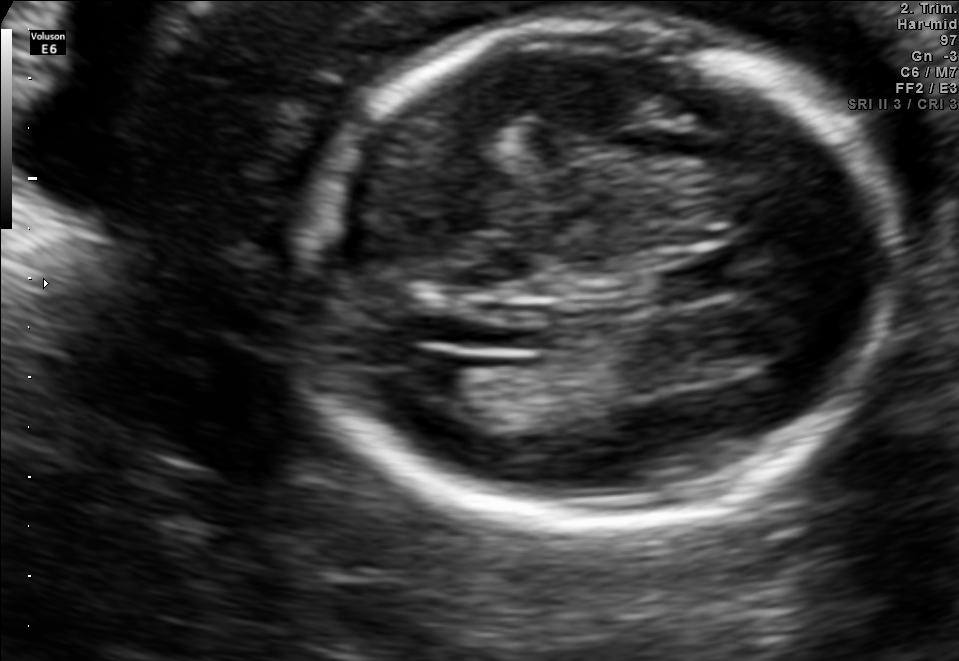
Fetal brain, trans-ventricular plane. Where is the lateral ventricle?

Lateral ventricle bounding box: [398,343,473,403]